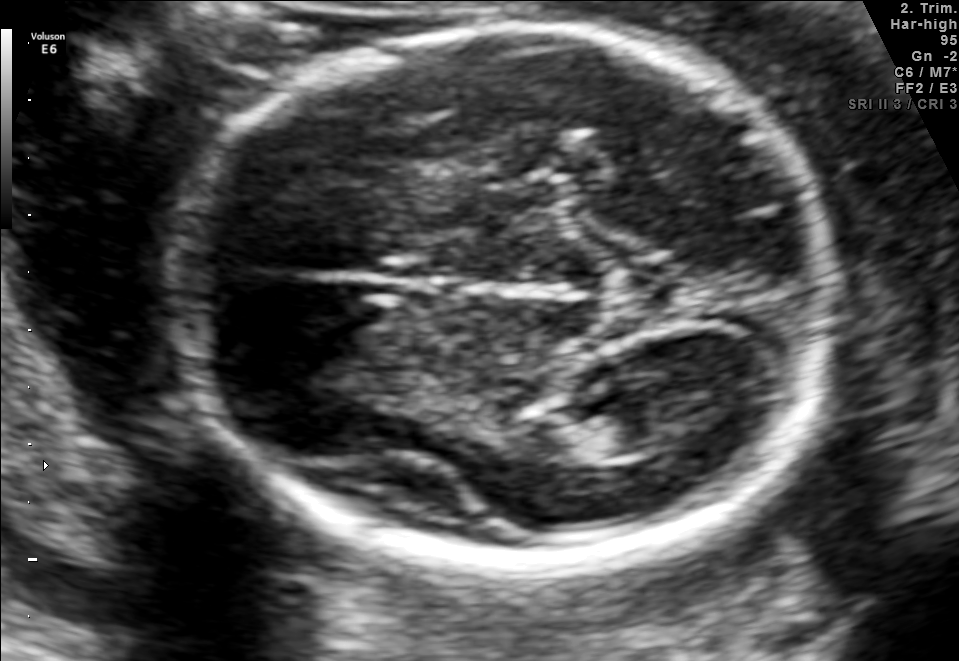
Classify this ultrasound image as one of these — fetal abdomen, fetal brain, fetal femur, fetal thorax, maternal cervix, or other. If it's fetal brain and one of the three standard brain planes (trans-thalamic, trans-cerebellum, trans-ventricular), name which.

Fetal brain (trans-thalamic plane)